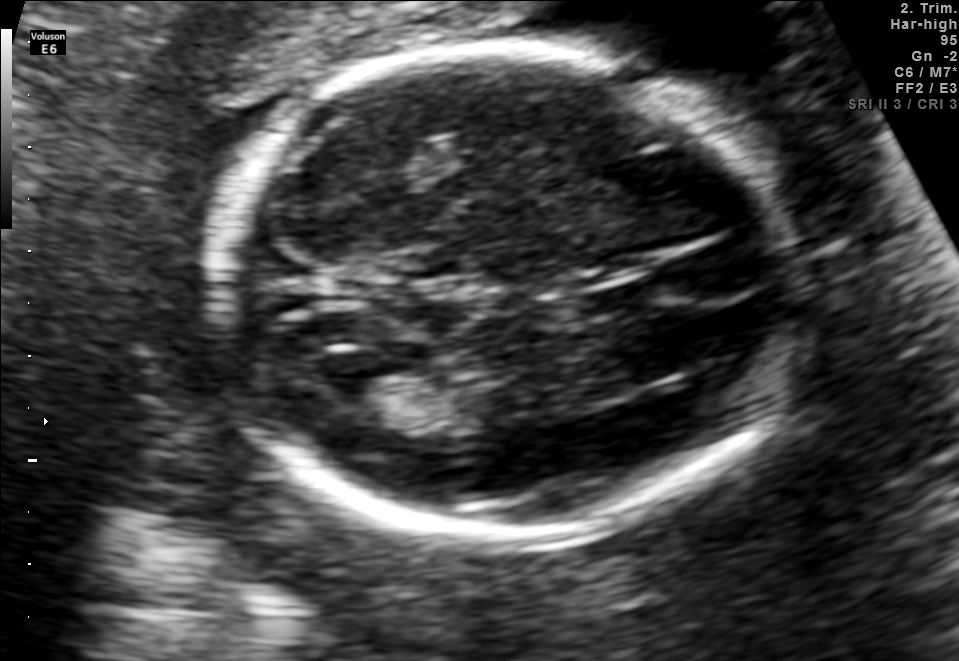
In this fetal brain, trans-ventricular plane, give the bounding box of the lateral ventricle.

[301,333,393,412]